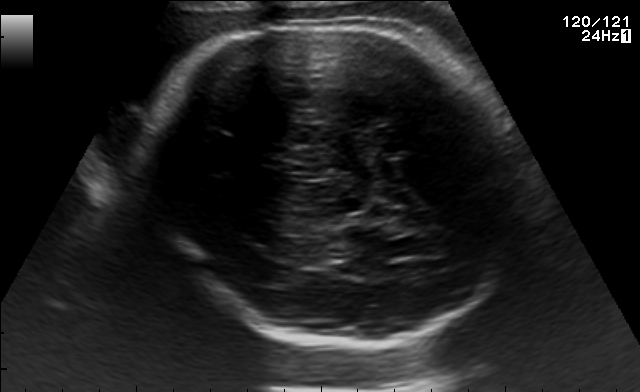
In this fetal brain, trans-thalamic plane, give bounding boxes for the head outline, cavum septum pellucidum (CSP), and lateral ventricle (LV), where visible.

Head: [153,19,526,347]